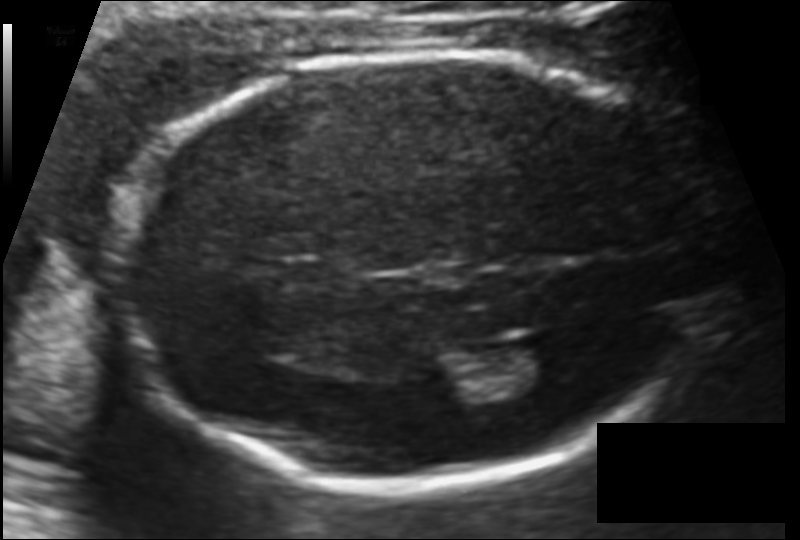
In this fetal head ultrasound, give the bounding box of the lateral ventricle. Image width: 91.0 mm.

[492,334,577,401]